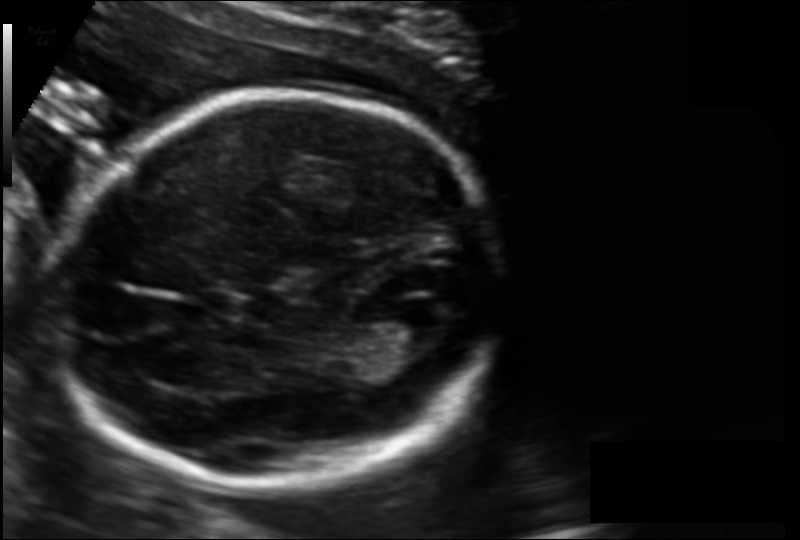
Fetal head ultrasound. Image width: 102.4 mm. Where is the lateral ventricle?

Lateral ventricle bounding box: [375,290,453,359]